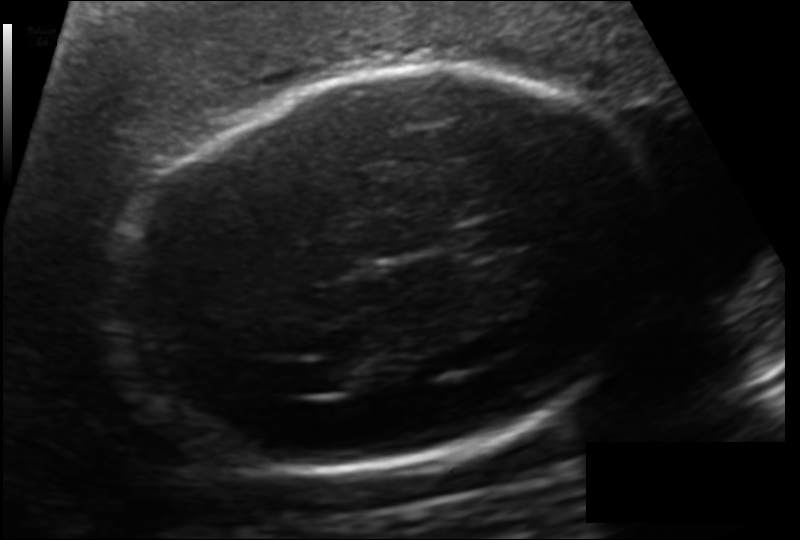
Fetal head ultrasound. Image width: 120.9 mm. Locate the cavum septum pellucidum.

CSP: [450,209,527,264]